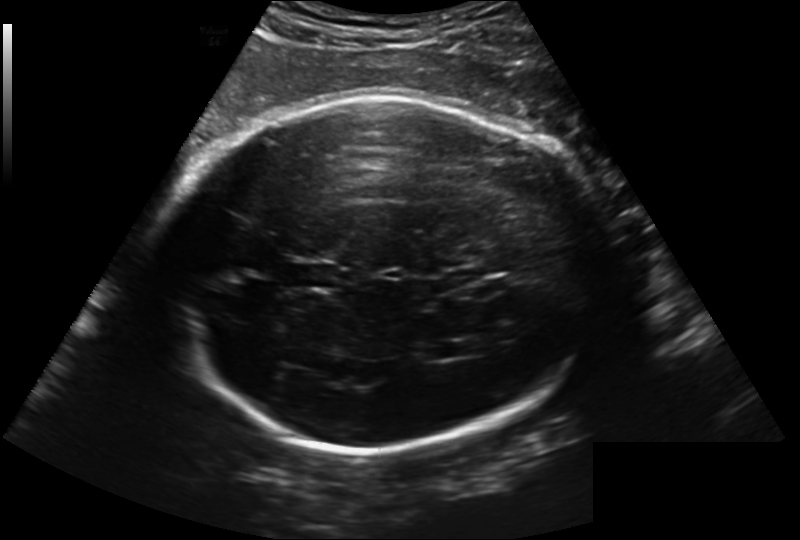
Fetal head ultrasound. Image width: 192.7 mm. Where is the cavum septum pellucidum?

CSP bounding box: [287,261,338,291]